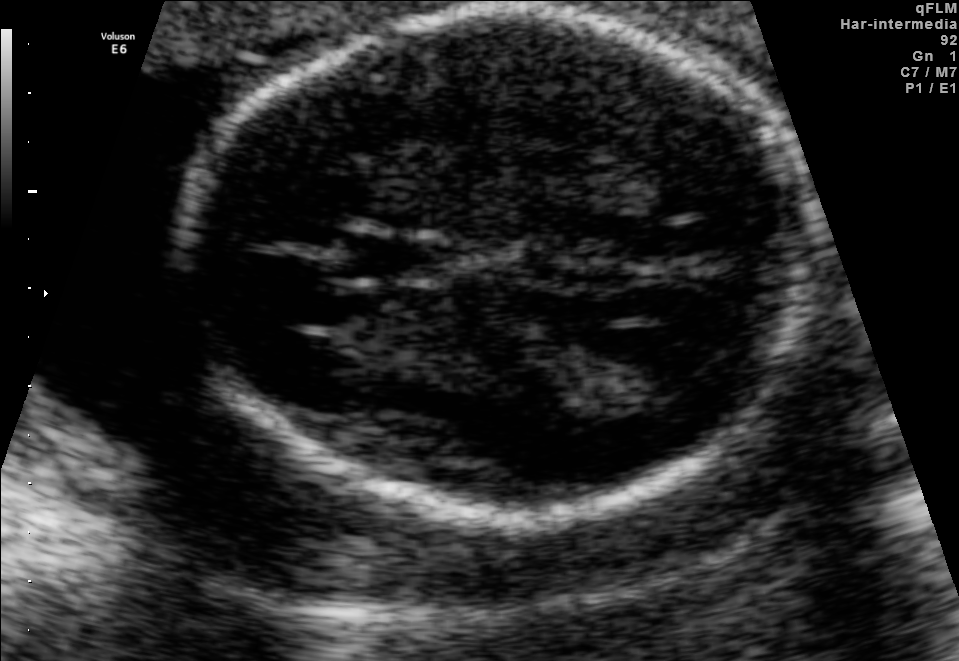
In this fetal brain, trans-thalamic plane, give the bounding box of the fetal head.

[184,9,815,506]